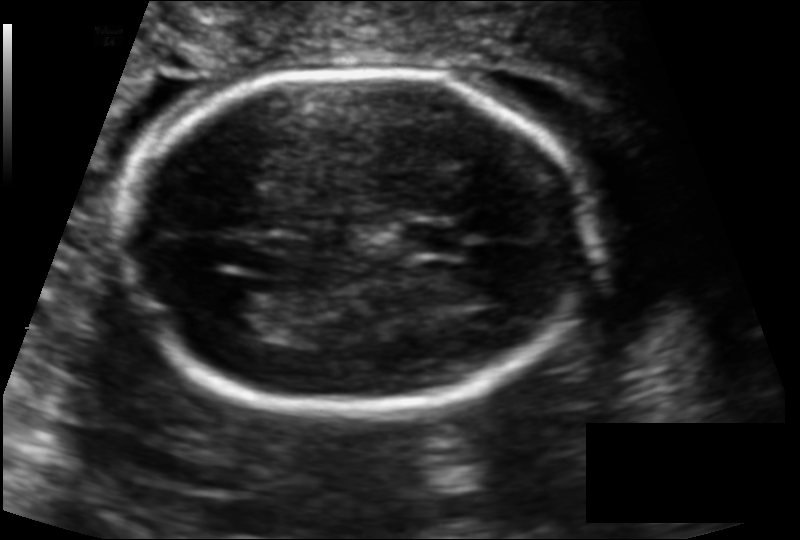
In this fetal head ultrasound, give the bounding box of the cavum septum pellucidum. Image width: 97.4 mm.

[398,222,465,256]